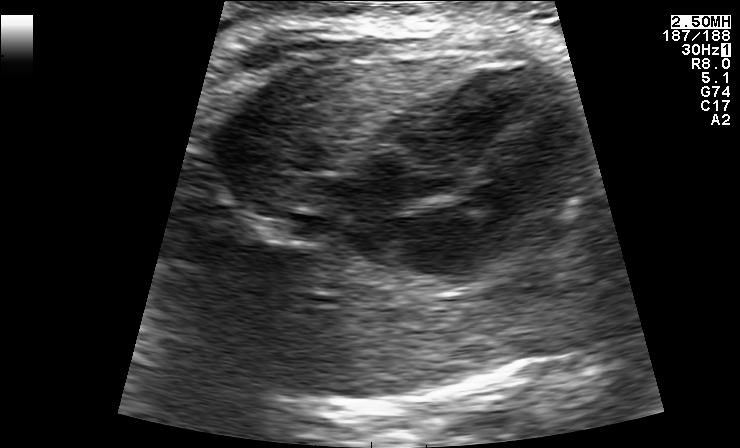
Which standard ultrasound plane is shown: fetal abdomen, fetal brain, fetal femur, fetal thorax, maternal cervix, or other? If it's fetal brain and one of the three standard brain planes (trans-thalamic, trans-cerebellum, trans-ventricular), name which.

Fetal thorax